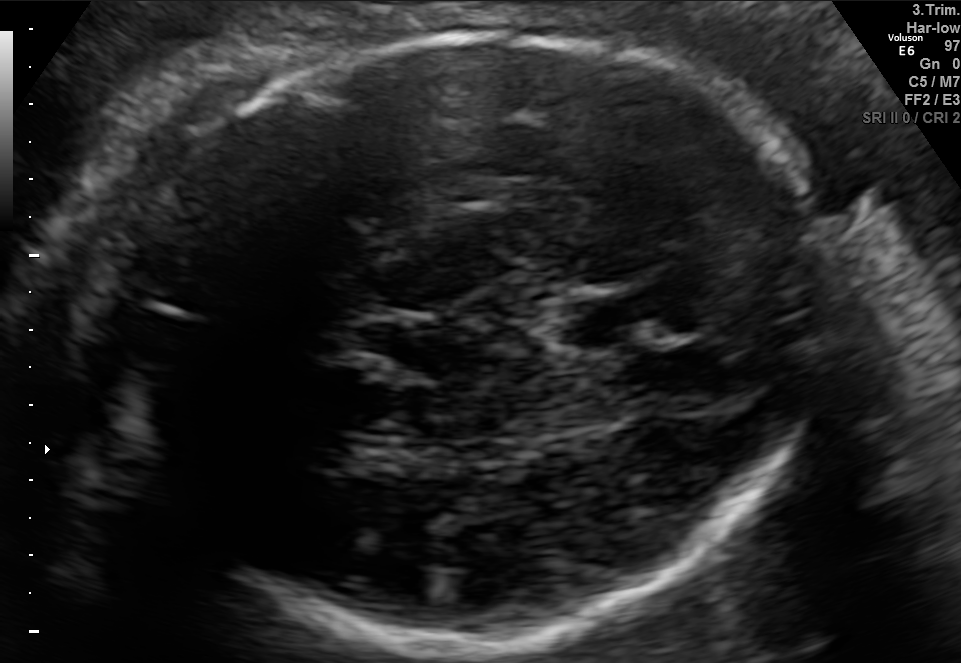
Fetal brain, trans-thalamic plane. Locate the fetal head and, if visible, the cavum septum pellucidum (CSP) and lateral ventricle (LV). Give bounding boxes as [x1,y1,x2,y2].

Head: [92,36,829,653]
CSP: [551,279,668,358]